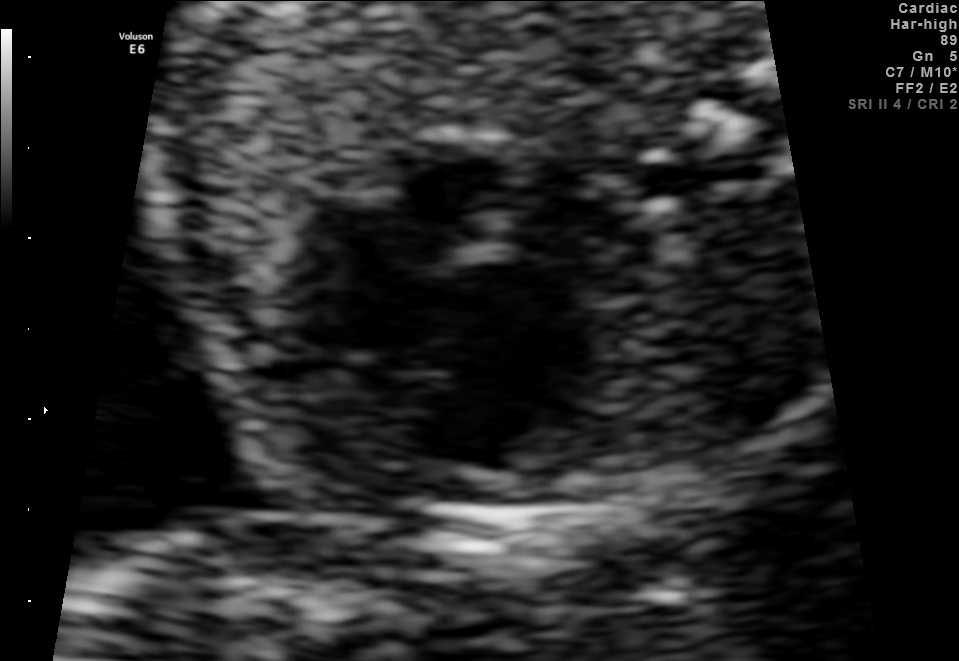
This is a 2D ultrasound frame. Does it show fetal abdomen, fetal brain, fetal femur, fetal thorax, maternal cervix, or other? If it's fetal brain and one of the three standard brain planes (trans-thalamic, trans-cerebellum, trans-ventricular), name which.

Fetal thorax